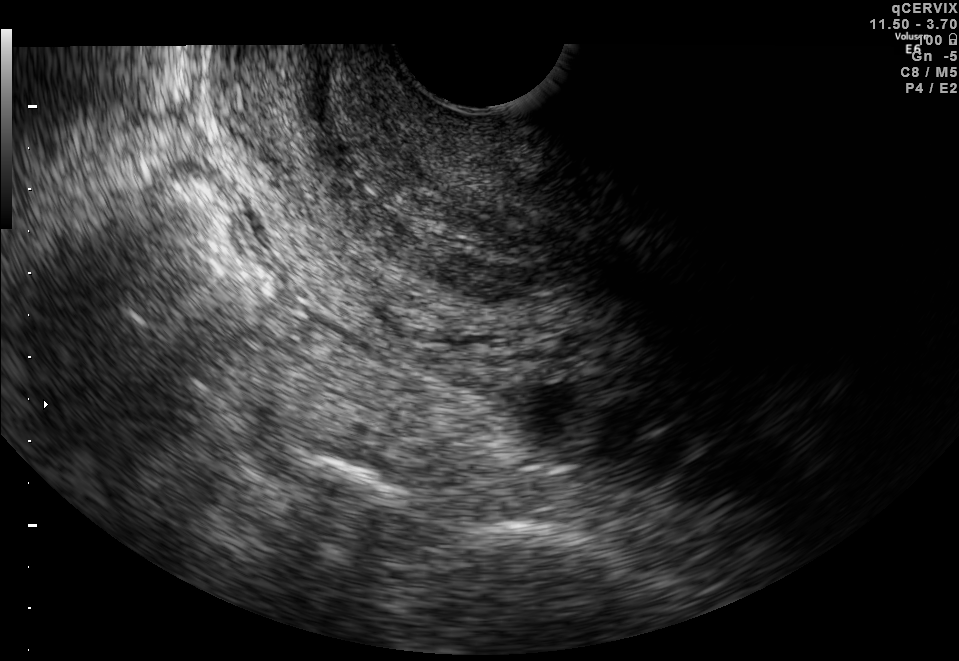
Classify this ultrasound image as one of these — fetal abdomen, fetal brain, fetal femur, fetal thorax, maternal cervix, or other. If it's fetal brain and one of the three standard brain planes (trans-thalamic, trans-cerebellum, trans-ventricular), name which.

Maternal cervix